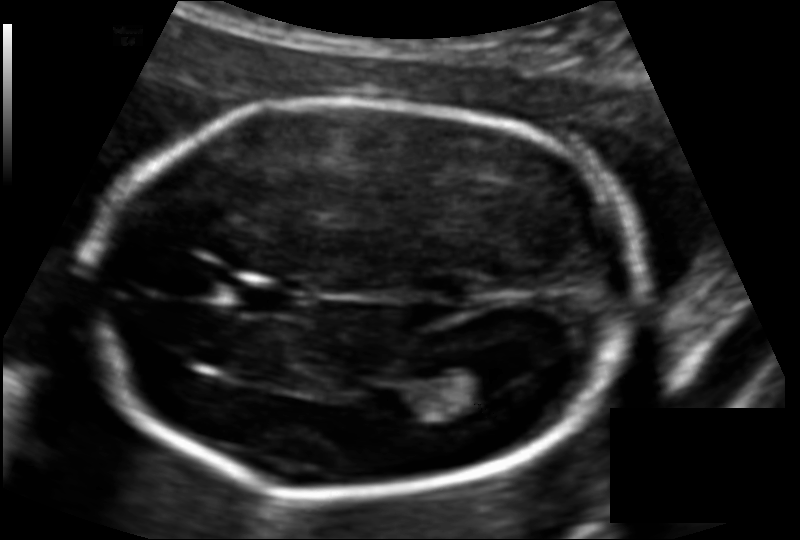
What is the fetal head circumference? Image width is 93.9 mm.

179.9 mm